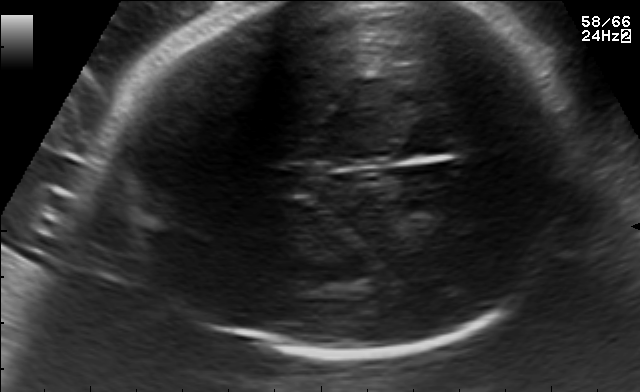
Fetal brain, trans-thalamic plane. Where is the fetal head?

Head bounding box: [95,3,583,358]